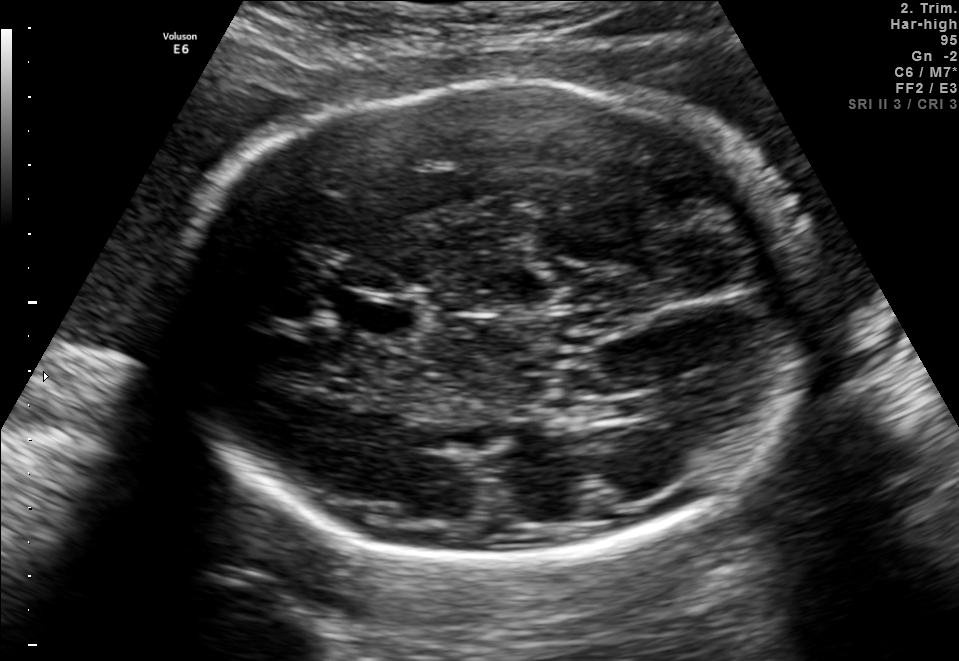
Fetal brain, trans-thalamic plane. Where is the fetal head?

Head bounding box: [170,80,819,559]